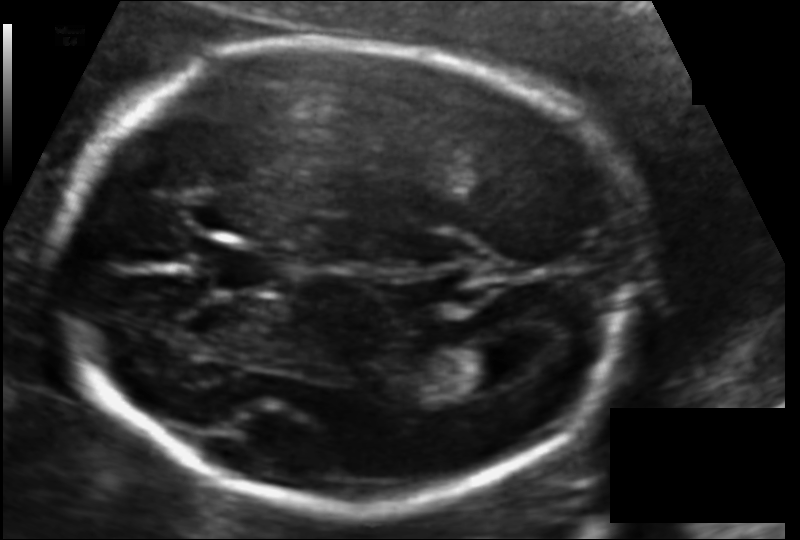
Fetal head ultrasound. Image width: 92.7 mm. Where is the fetal head?

Head bounding box: [57,42,631,508]